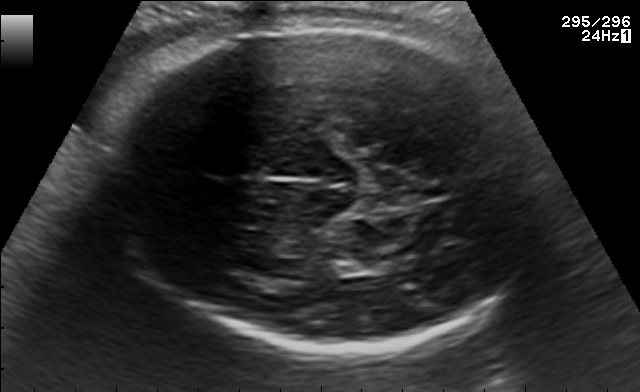
This is a 2D ultrasound frame. Does it show fetal abdomen, fetal brain, fetal femur, fetal thorax, maternal cervix, or other? If it's fetal brain and one of the three standard brain planes (trans-thalamic, trans-cerebellum, trans-ventricular), name which.

Fetal brain (trans-thalamic plane)